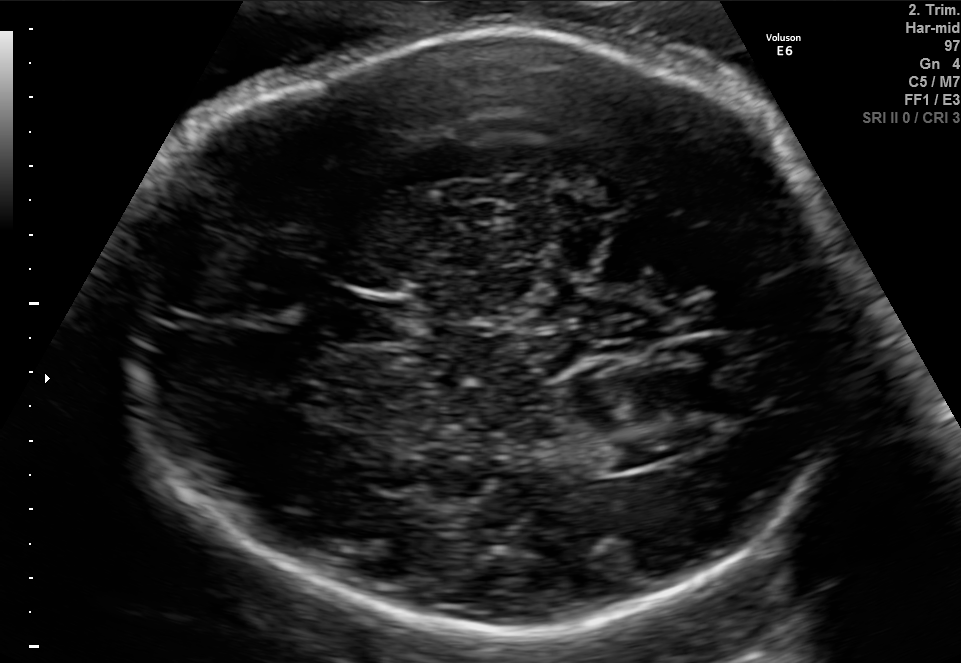
Fetal brain, trans-ventricular plane. Locate the fetal head and, if visible, the cavum septum pellucidum (CSP) and lateral ventricle (LV). Give bounding boxes as [x1,y1,x2,y2].

Head: [109,20,862,639]
CSP: [328,293,404,341]
Lateral ventricle: [611,424,690,472]